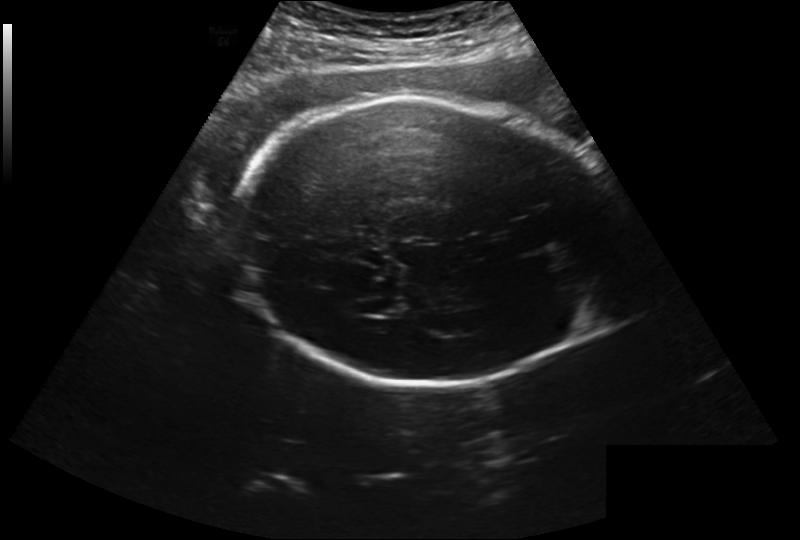
Measure the fetal head circumference shown in this ultrasound image. Image width: 208.3 mm.

Head circumference: 282.4 mm.